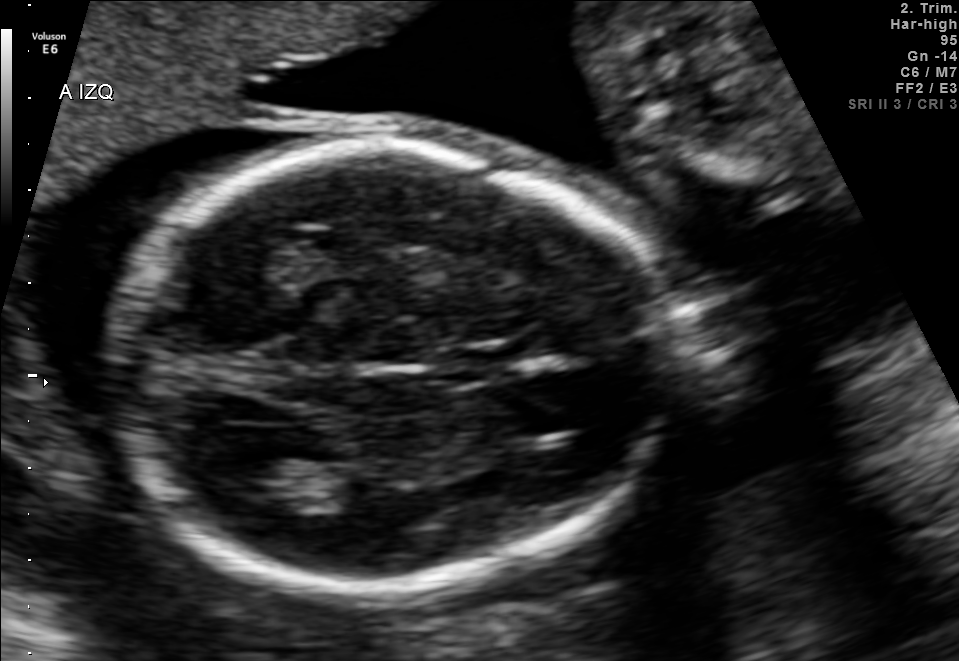
In this fetal brain, trans-thalamic plane, give the bounding box of the fetal head.

[108,143,677,588]